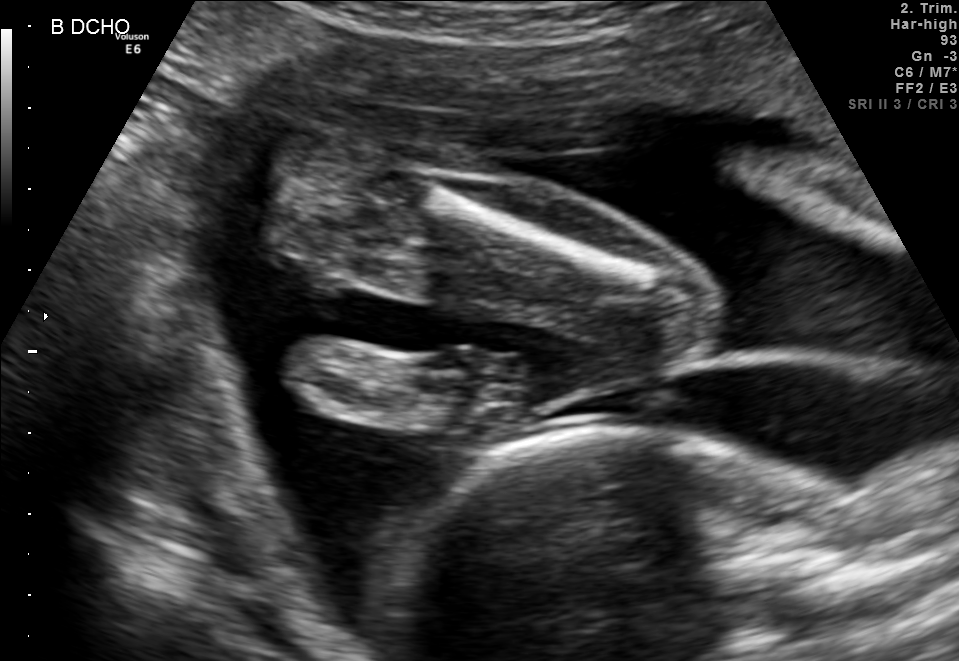
Identify the standard plane in this ultrasound image: fetal abdomen, fetal brain, fetal femur, fetal thorax, maternal cervix, or other. If it's fetal brain and one of the three standard brain planes (trans-thalamic, trans-cerebellum, trans-ventricular), name which.

Fetal femur